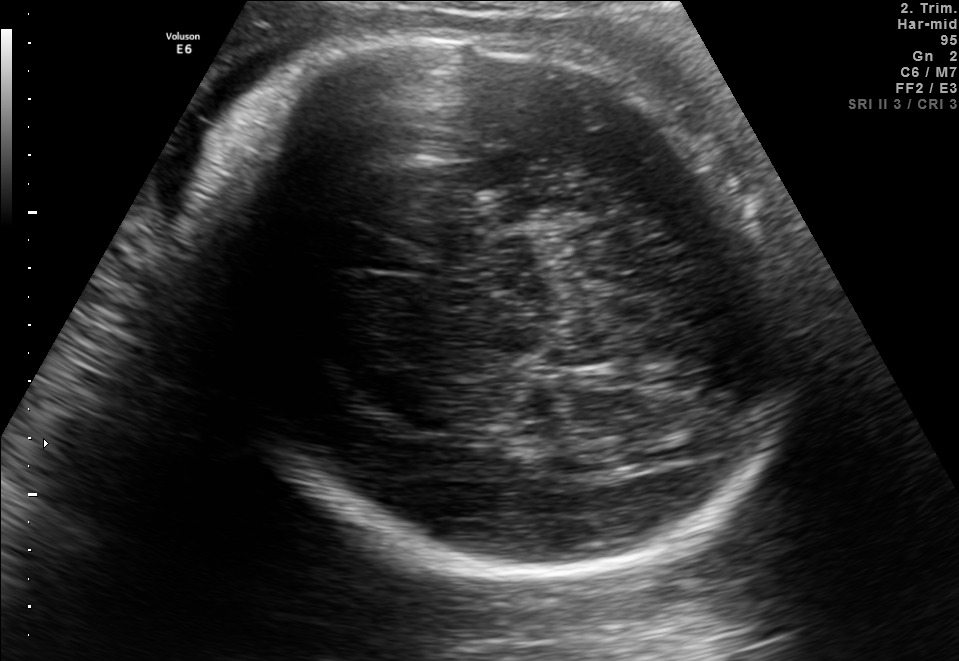
In this fetal brain, trans-thalamic plane, give bounding boxes for the head outline, cavum septum pellucidum (CSP), and lateral ventricle (LV), where visible.

Head: [196,23,777,586]